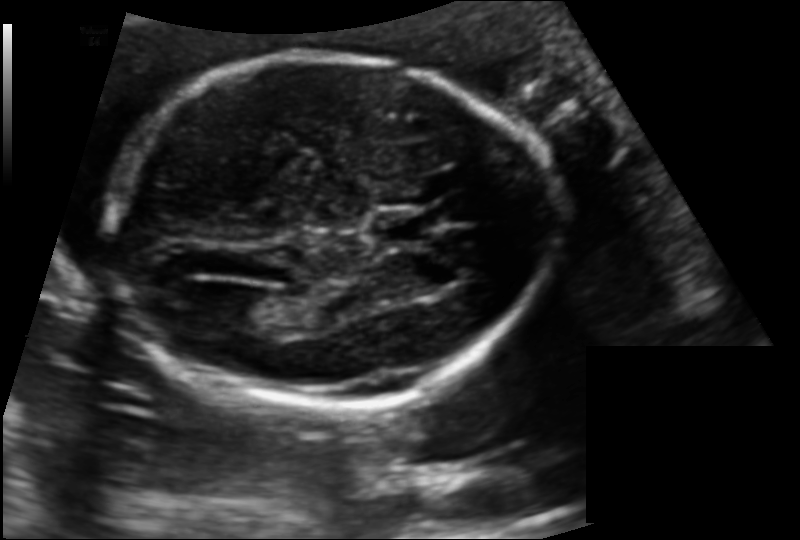
Fetal head ultrasound. Image width: 105.8 mm. Locate the cavum septum pellucidum.

CSP: [376,211,431,243]